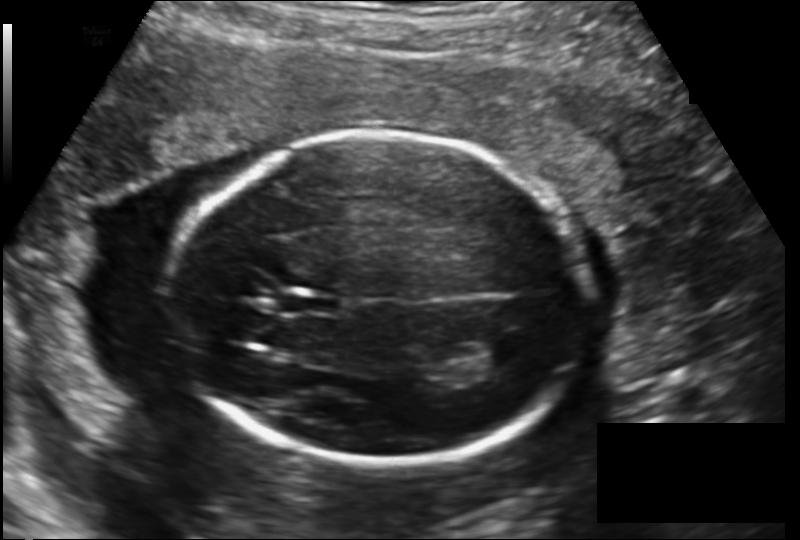
In this fetal head ultrasound, give the bounding box of the lateral ventricle. Image width: 130.6 mm.

[475,329,529,371]